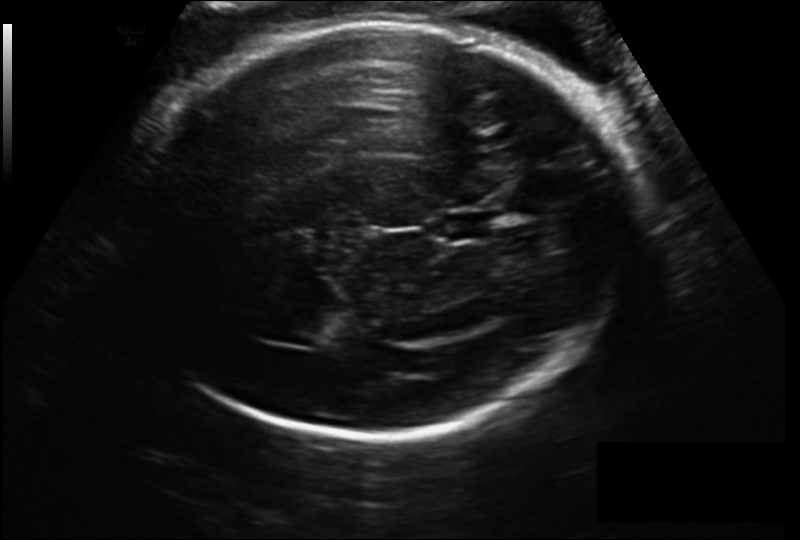
What is the fetal head circumference? Image width is 164.9 mm.

306.1 mm